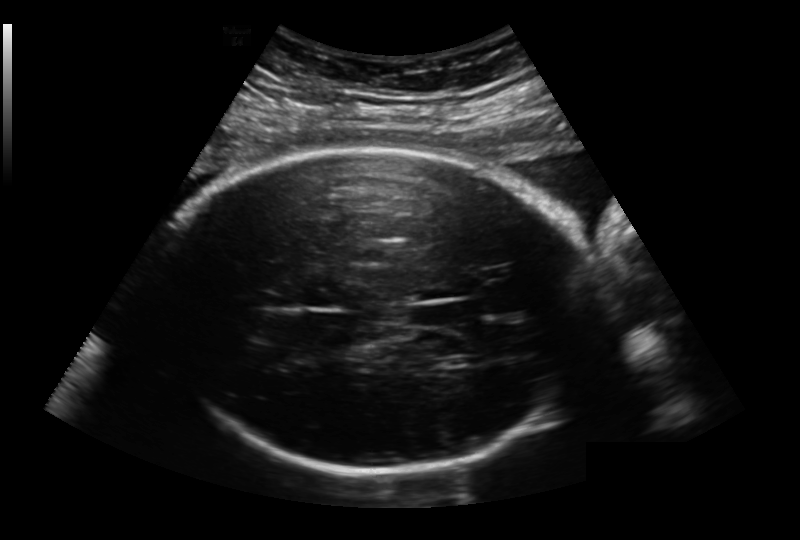
Fetal head ultrasound. Image width: 188.7 mm. Locate the fetal head.

Head: [147,150,598,473]